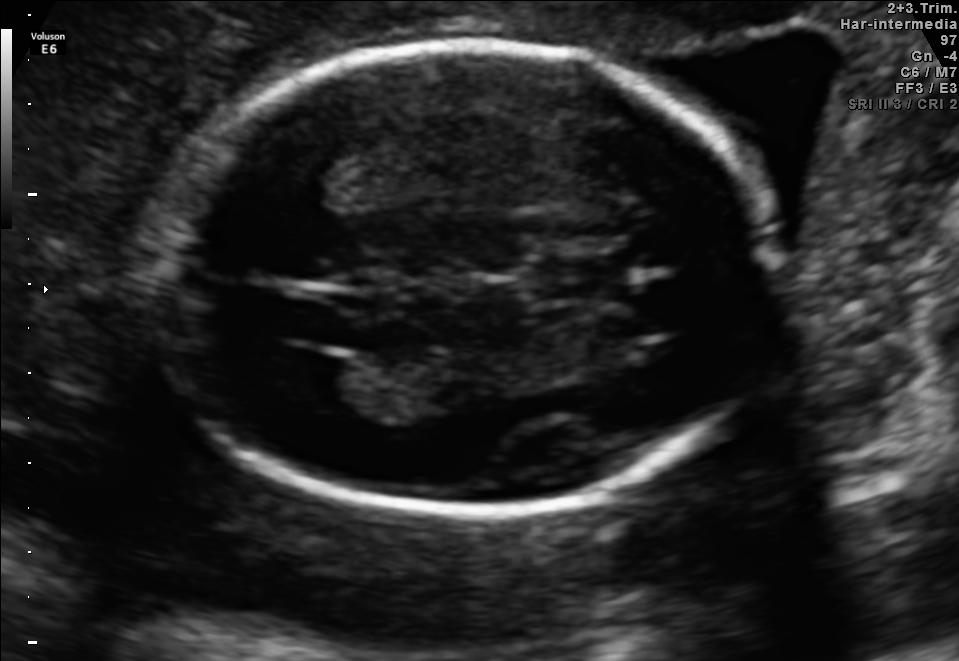
Fetal brain, trans-ventricular plane. Where is the cavum septum pellucidum?

CSP bounding box: [541,259,624,298]